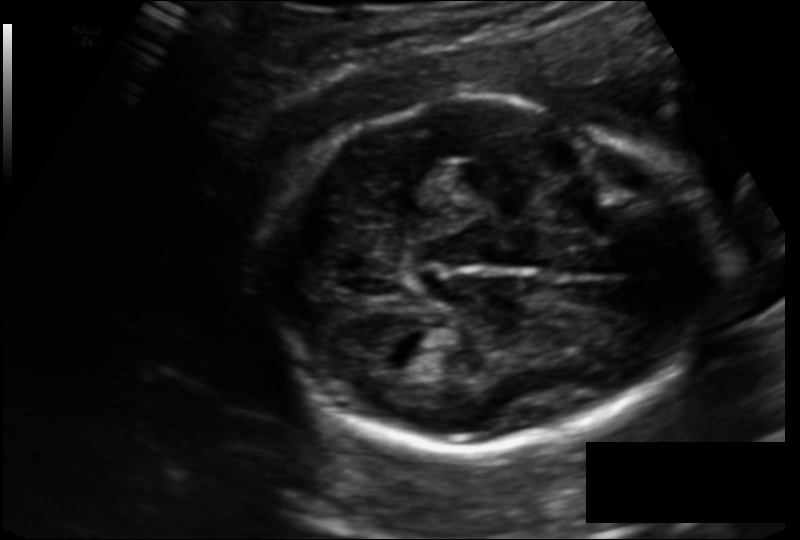
In this fetal head ultrasound, give bounding boxes for the head outline, cavum septum pellucidum (CSP), and lateral ventricle (LV), where visible. Image width: 107.7 mm.

Head: [259,97,711,454]